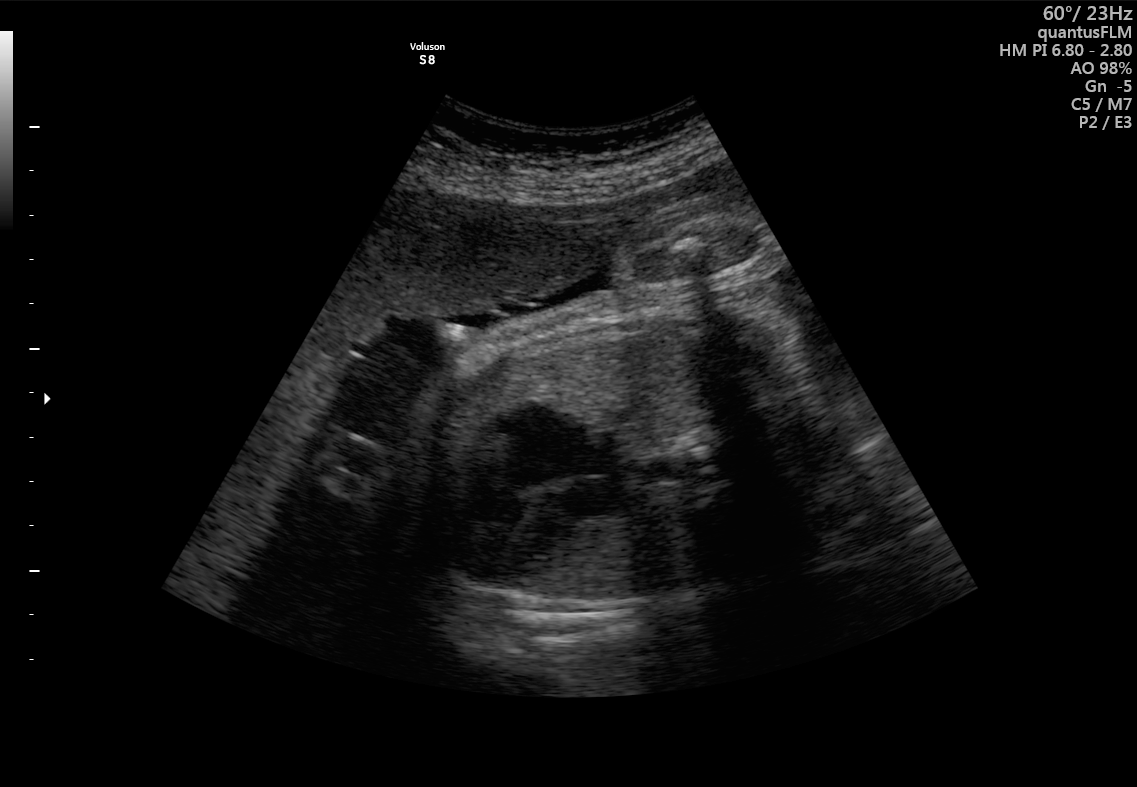
Which standard ultrasound plane is shown: fetal abdomen, fetal brain, fetal femur, fetal thorax, maternal cervix, or other? If it's fetal brain and one of the three standard brain planes (trans-thalamic, trans-cerebellum, trans-ventricular), name which.

Fetal thorax